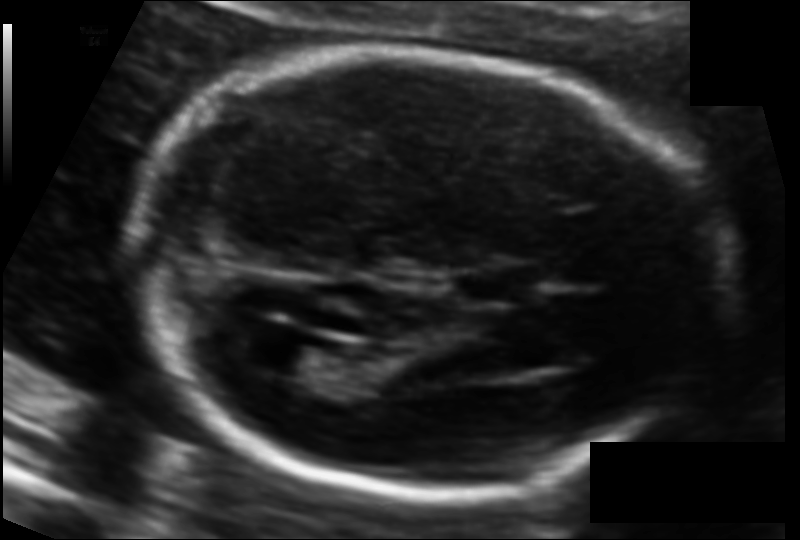
In this fetal head ultrasound, give bounding boxes for the head outline, cavum septum pellucidum (CSP), and lateral ventricle (LV), where visible. Image width: 82.9 mm.

Head: [131,53,704,500]
CSP: [468,267,539,304]
Lateral ventricle: [253,332,341,393]